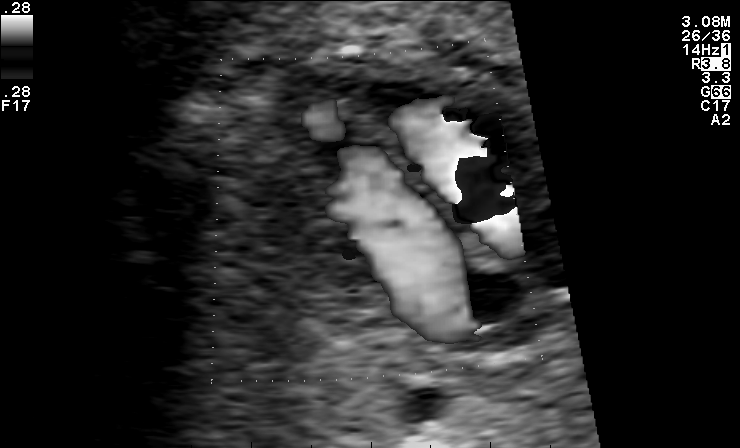
Identify the standard plane in this ultrasound image: fetal abdomen, fetal brain, fetal femur, fetal thorax, maternal cervix, or other. If it's fetal brain and one of the three standard brain planes (trans-thalamic, trans-cerebellum, trans-ventricular), name which.

Other